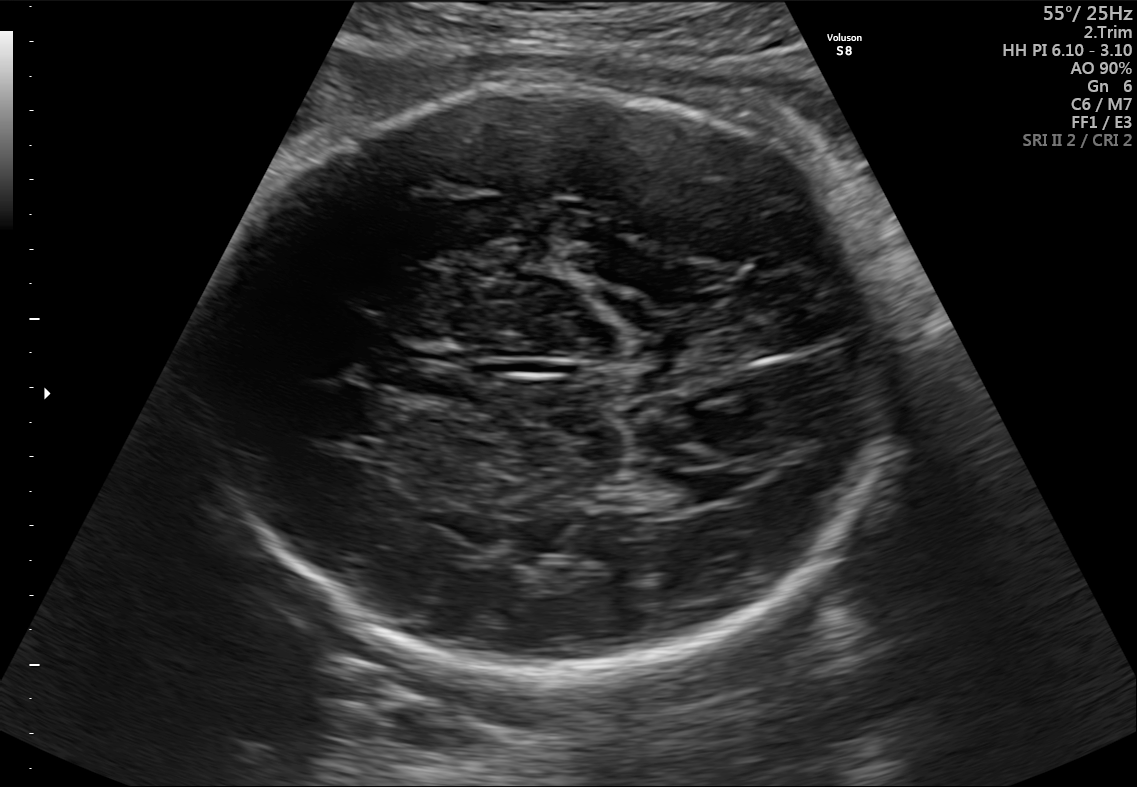
In this fetal brain, trans-thalamic plane, give bounding boxes for the head outline, cavum septum pellucidum (CSP), and lateral ventricle (LV), where visible.

Head: [189,85,892,686]
CSP: [394,362,481,405]
Lateral ventricle: [663,464,741,511]